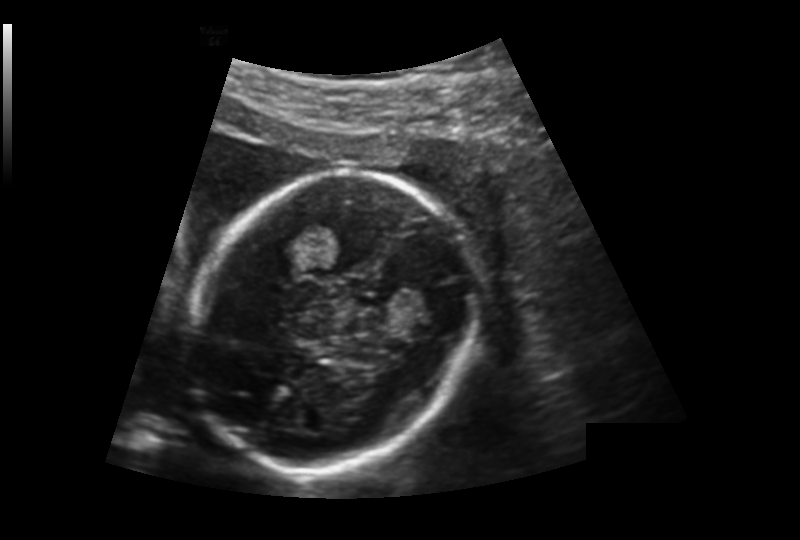
In this fetal head ultrasound, give bounding boxes for the head outline, cavum septum pellucidum (CSP), and lateral ventricle (LV), where visible. Image width: 140.4 mm.

Head: [196,172,474,473]